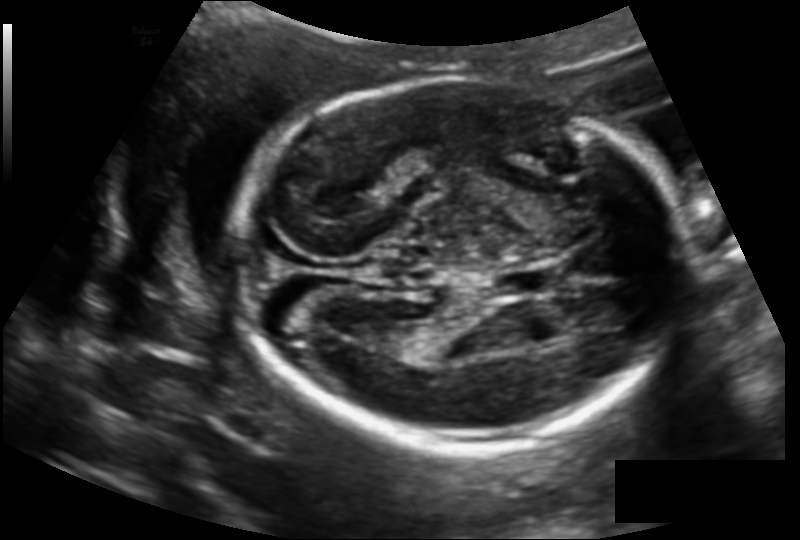
From this fetal ultrasound, estimate the head circumference (image width 116.1 mm).

Head circumference: 189.8 mm.